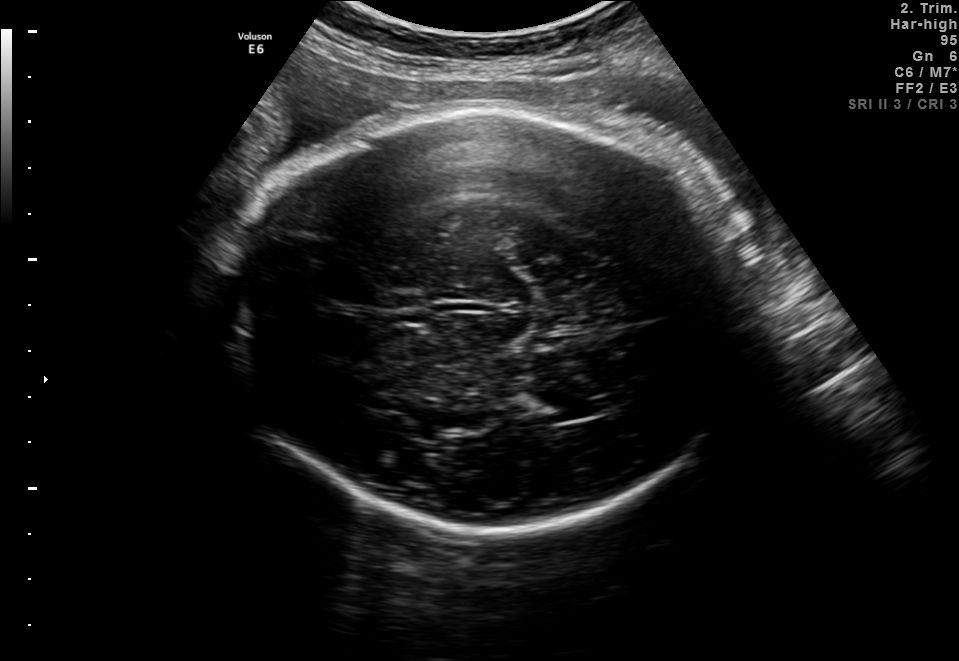
Fetal brain, trans-thalamic plane. Locate the lateral ventricle.

Lateral ventricle: [513,380,609,429]